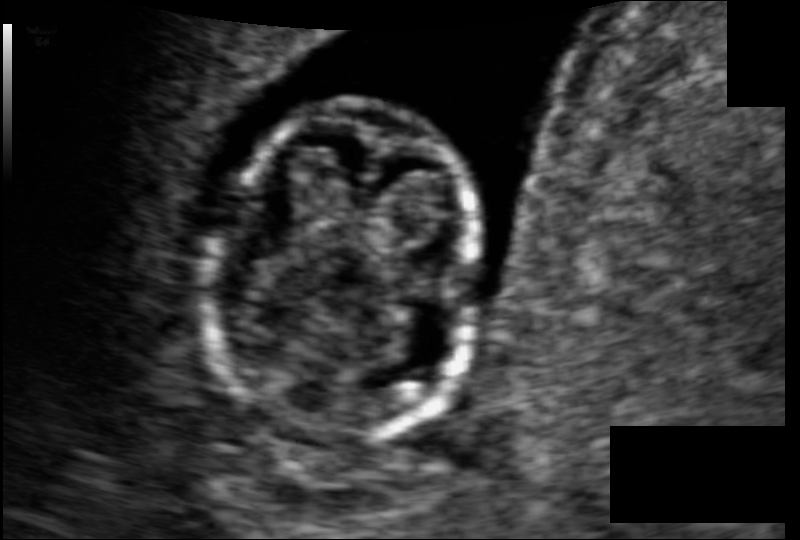
Measure the fetal head circumference shown in this ultrasound image. Image width: 59.1 mm.

Head circumference: 74.6 mm.